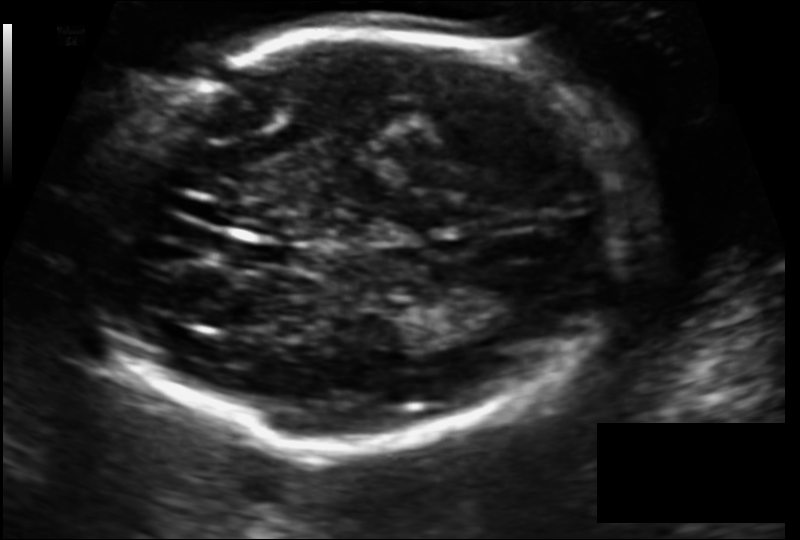
In this fetal head ultrasound, give the bounding box of the lateral ventricle. Image width: 98.9 mm.

[459,261,555,331]